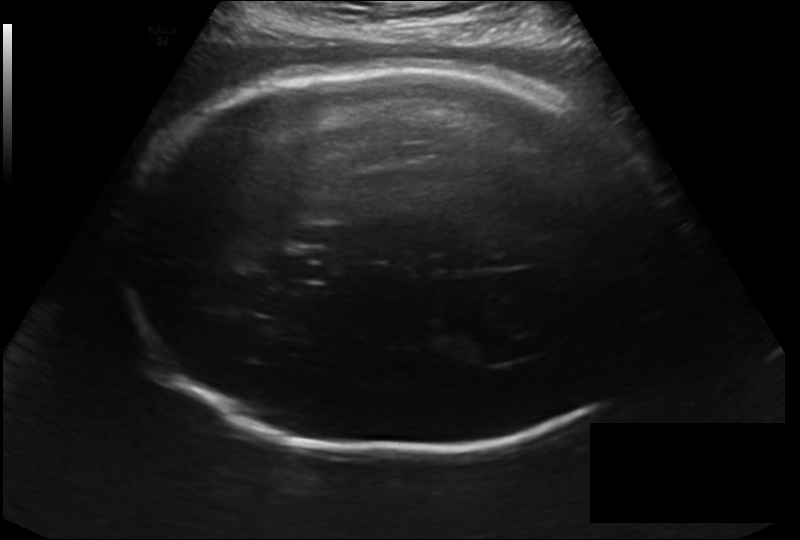
Estimate the fetal head circumference from this 2D ultrasound.

Head circumference: 327.1 mm (image width 171.6 mm).